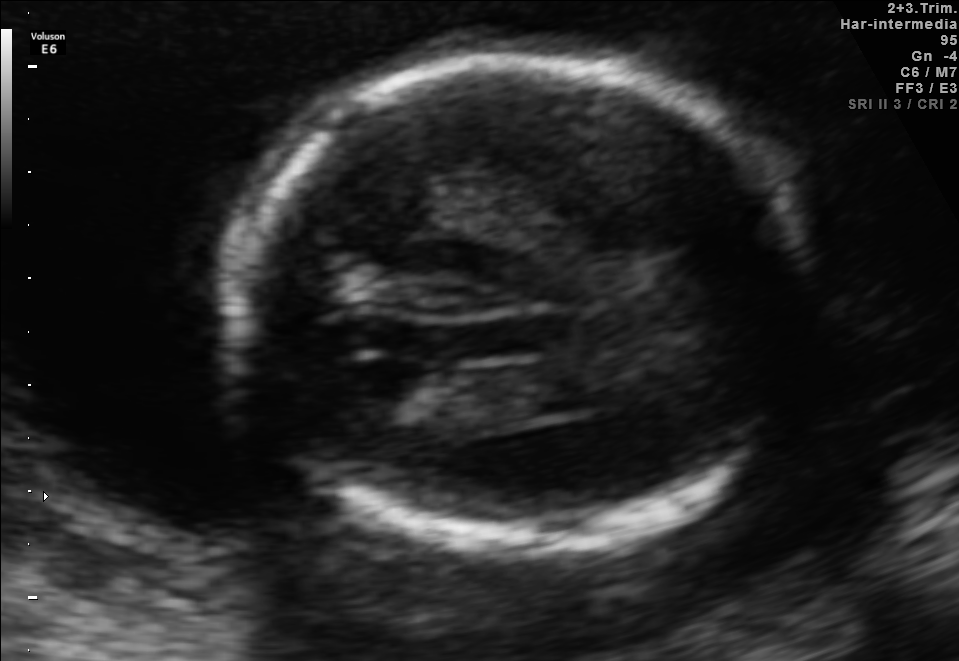
Fetal brain, trans-ventricular plane. Locate the fetal head.

Head: [213,50,830,559]